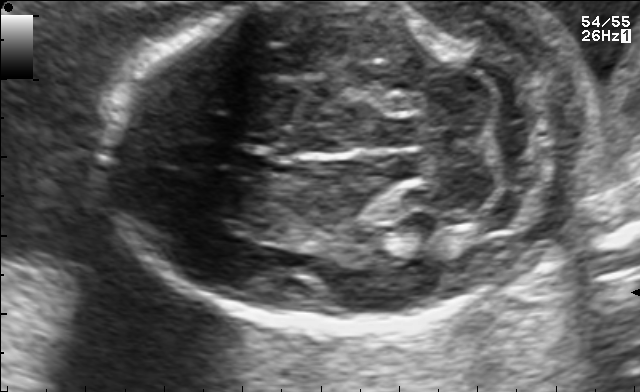
In this fetal brain, trans-cerebellum plane, give bounding boxes for the head outline, cavum septum pellucidum (CSP), and lateral ventricle (LV), where visible.

Head: [101,2,592,327]